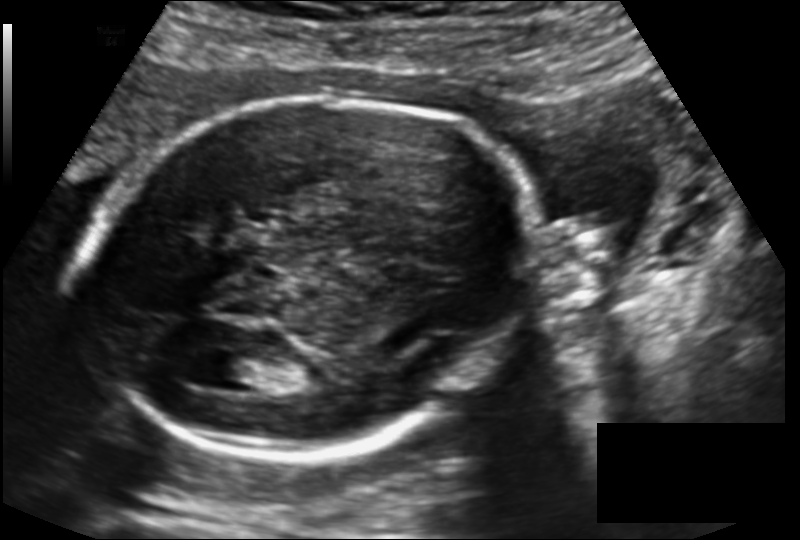
Fetal head ultrasound. Image width: 114.3 mm. Locate the fetal head.

Head: [86,95,542,452]